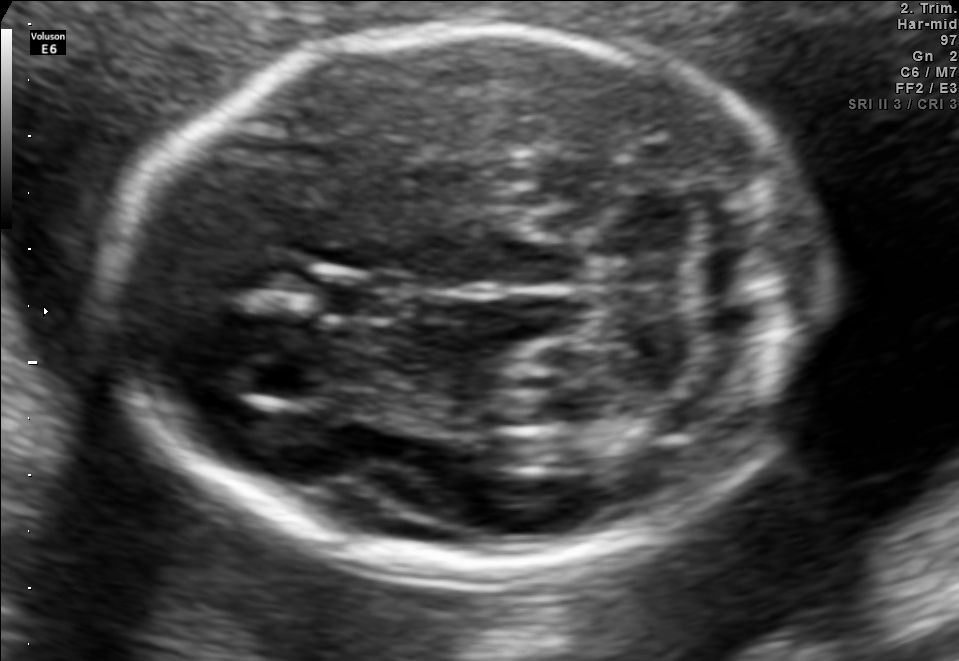
Fetal brain, trans-cerebellum plane. Where is the fetal head?

Head bounding box: [111,26,826,573]